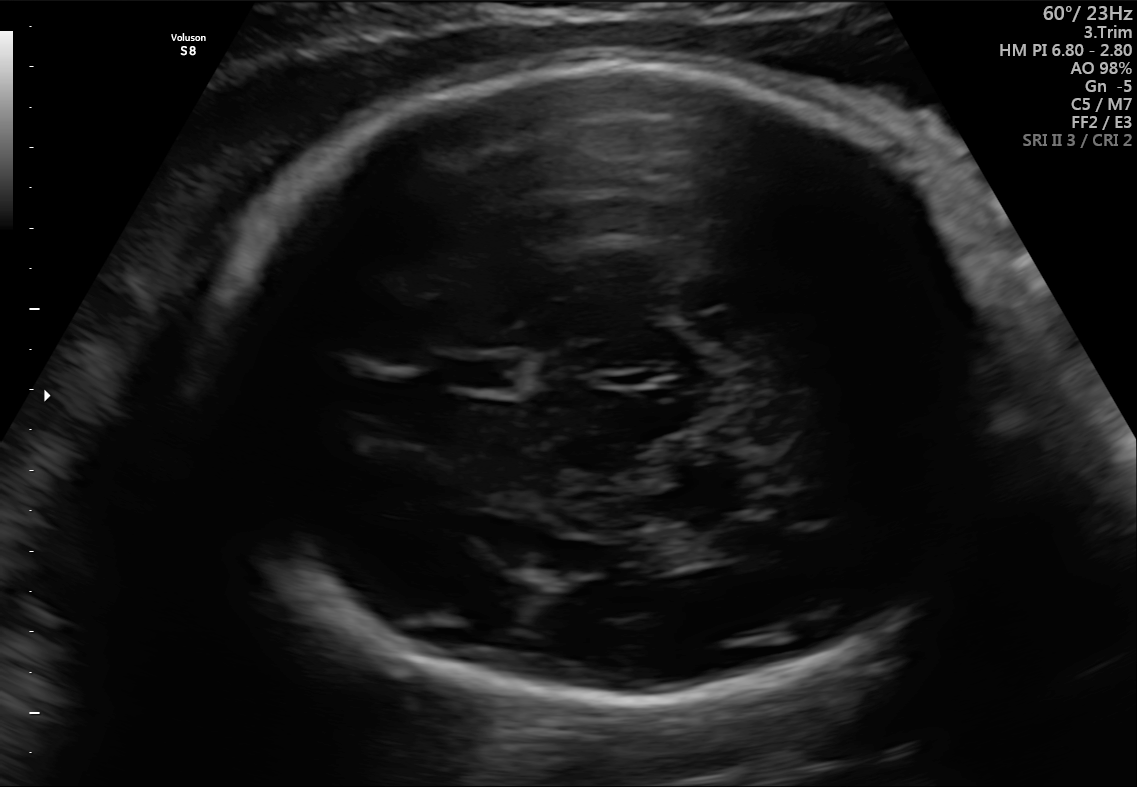
Fetal brain, trans-thalamic plane. Where is the cavum septum pellucidum?

CSP bounding box: [435,355,523,391]